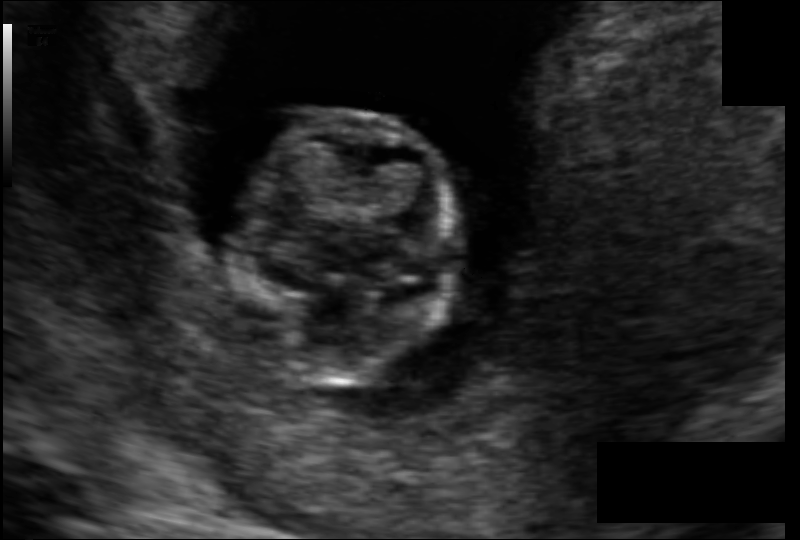
In this fetal head ultrasound, give the bounding box of the fetal head. Image width: 72.7 mm.

[237,110,458,387]